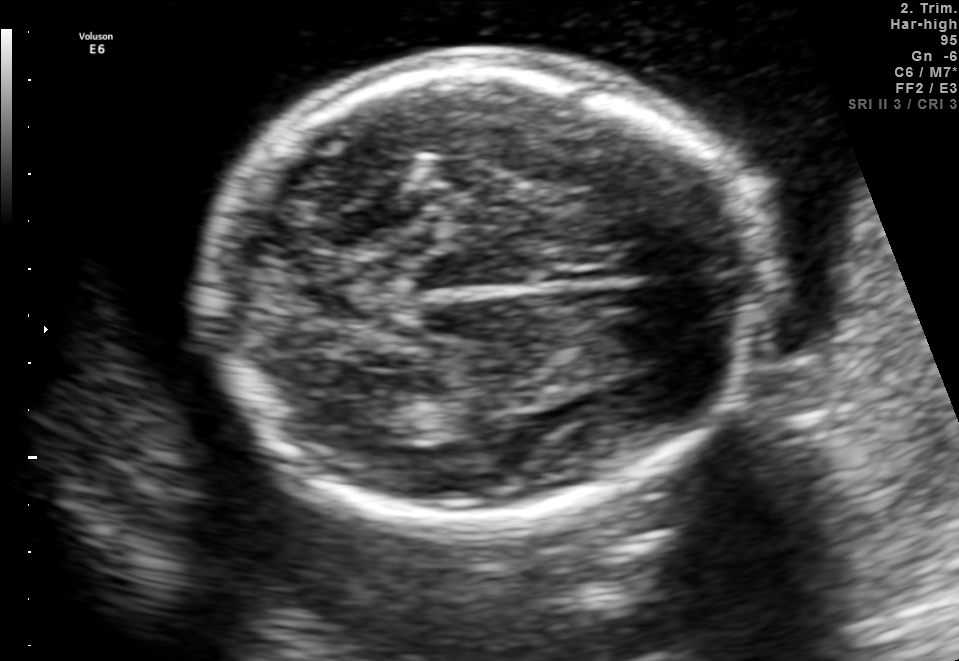
In this fetal brain, trans-thalamic plane, give the bounding box of the fetal head.

[204,59,771,520]